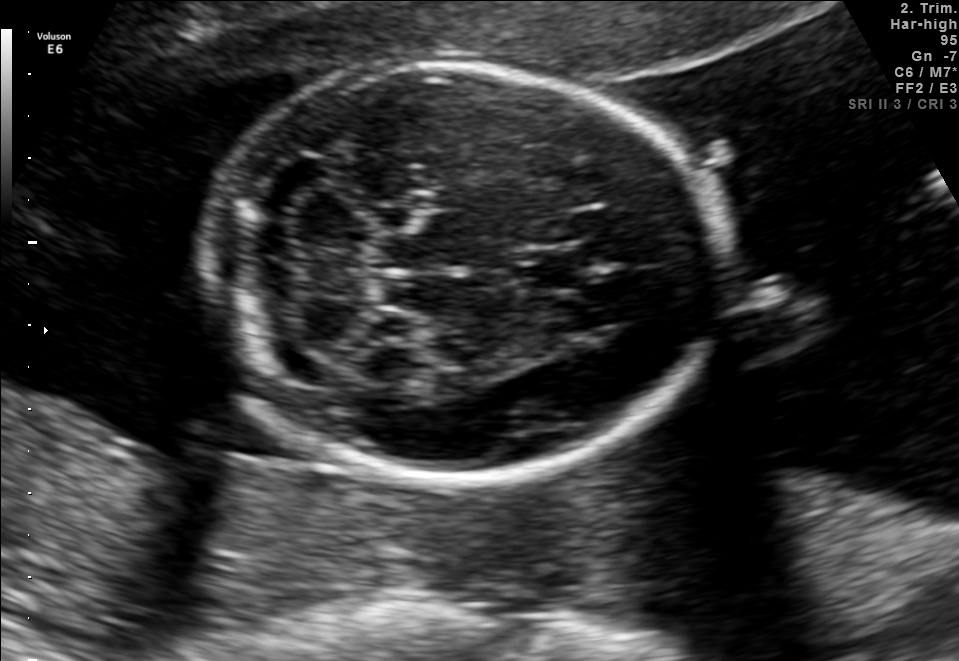
Classify this ultrasound image as one of these — fetal abdomen, fetal brain, fetal femur, fetal thorax, maternal cervix, or other. If it's fetal brain and one of the three standard brain planes (trans-thalamic, trans-cerebellum, trans-ventricular), name which.

Fetal brain (trans-cerebellum plane)